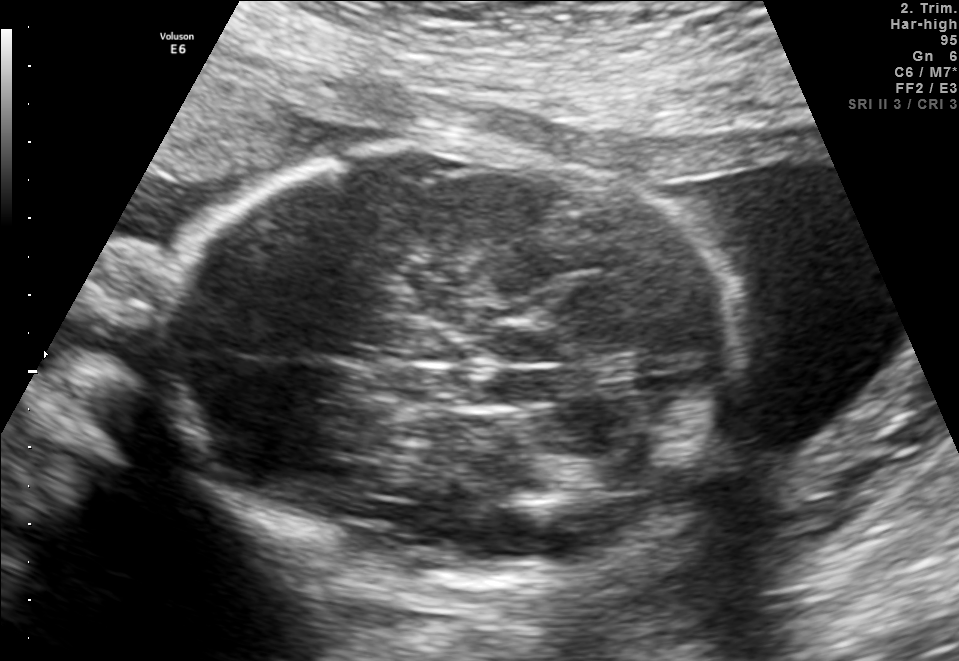
Fetal brain, trans-thalamic plane. Where is the fetal head?

Head bounding box: [158,135,741,600]